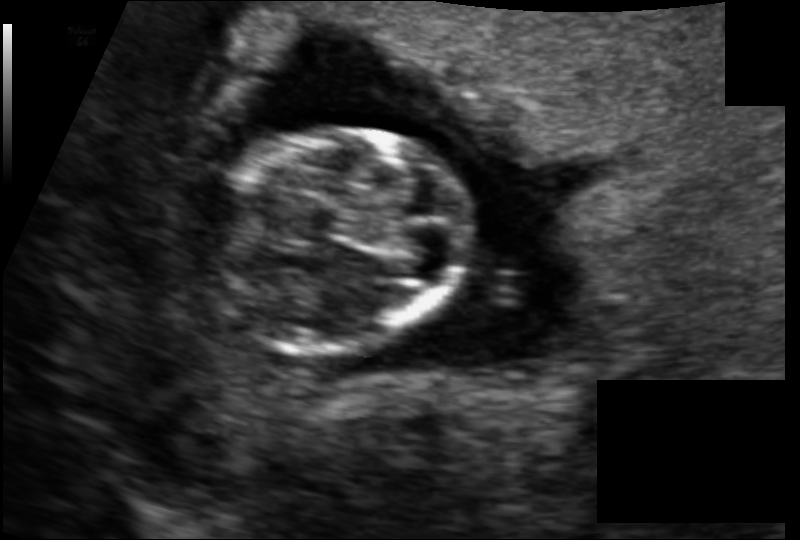
Estimate the fetal head circumference from this 2D ultrasound.

Head circumference: 75.9 mm (image width 77.7 mm).